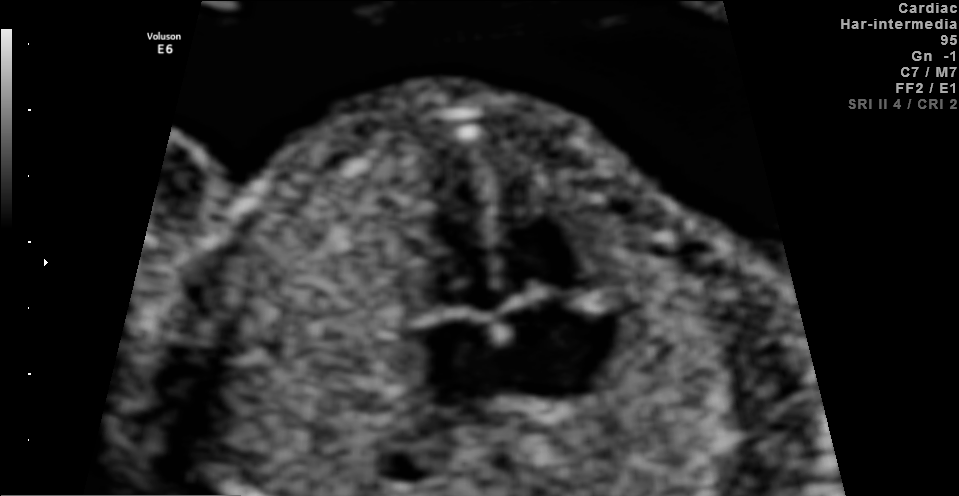
Identify the standard plane in this ultrasound image: fetal abdomen, fetal brain, fetal femur, fetal thorax, maternal cervix, or other. If it's fetal brain and one of the three standard brain planes (trans-thalamic, trans-cerebellum, trans-ventricular), name which.

Fetal thorax